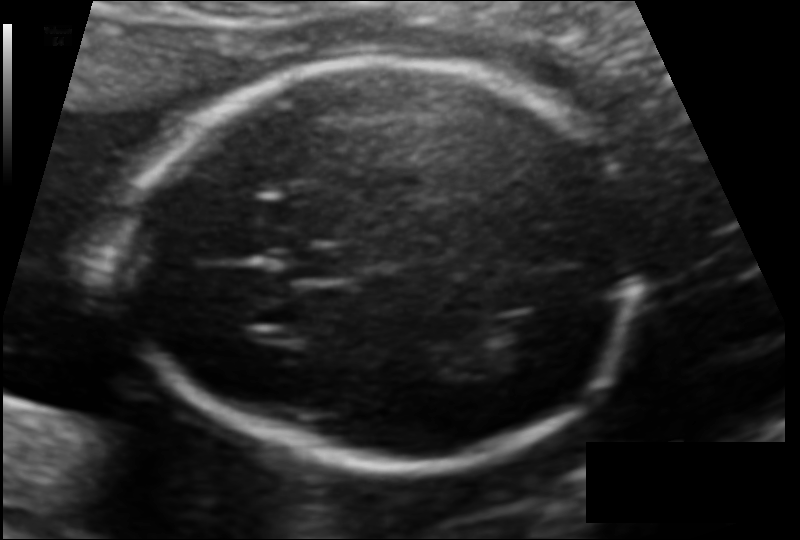
Estimate the fetal head circumference from this 2D ultrasound.

Head circumference: 171.8 mm (image width 92.5 mm).